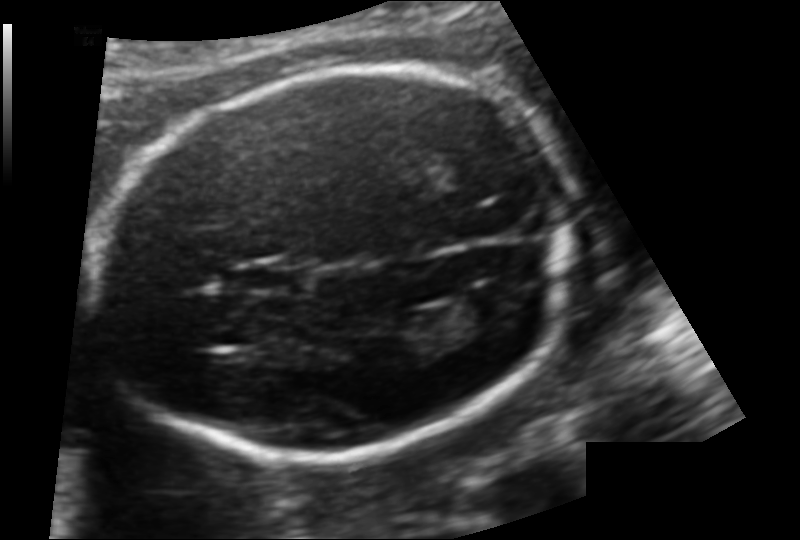
Fetal head ultrasound. Image width: 98.8 mm. Where is the cavum septum pellucidum?

CSP bounding box: [230,255,308,300]